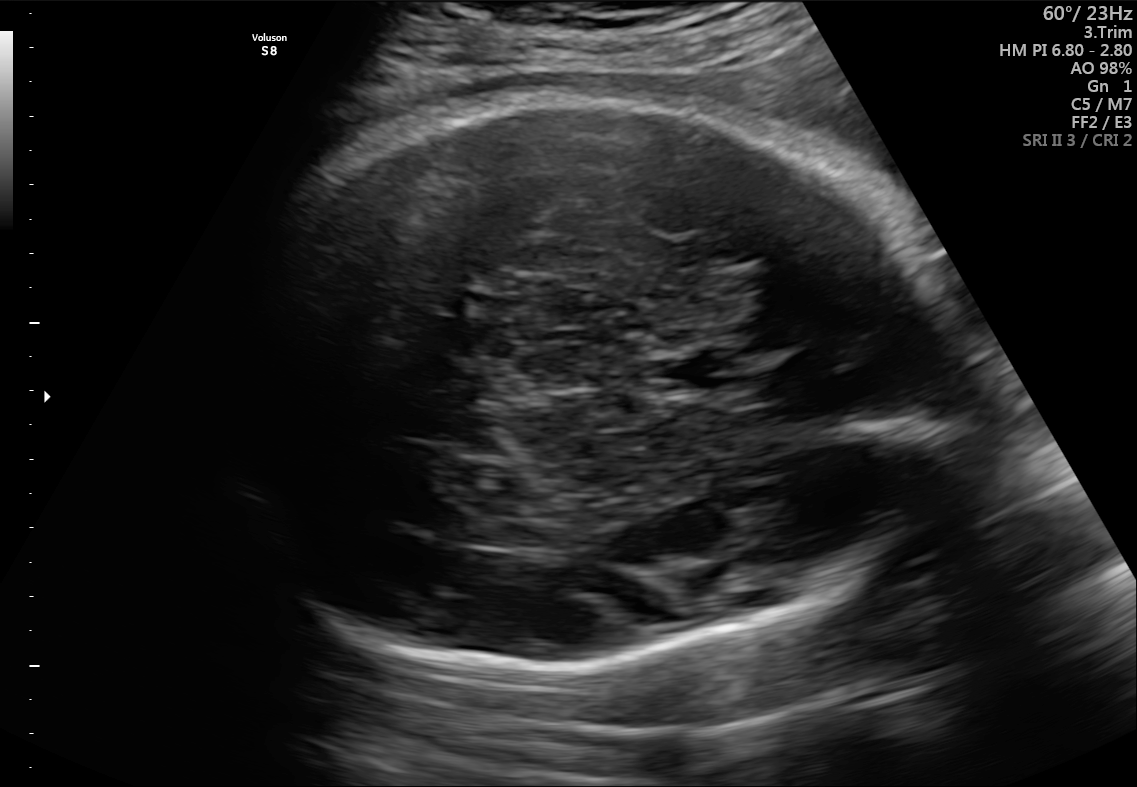
Identify the standard plane in this ultrasound image: fetal abdomen, fetal brain, fetal femur, fetal thorax, maternal cervix, or other. If it's fetal brain and one of the three standard brain planes (trans-thalamic, trans-cerebellum, trans-ventricular), name which.

Fetal brain (trans-thalamic plane)